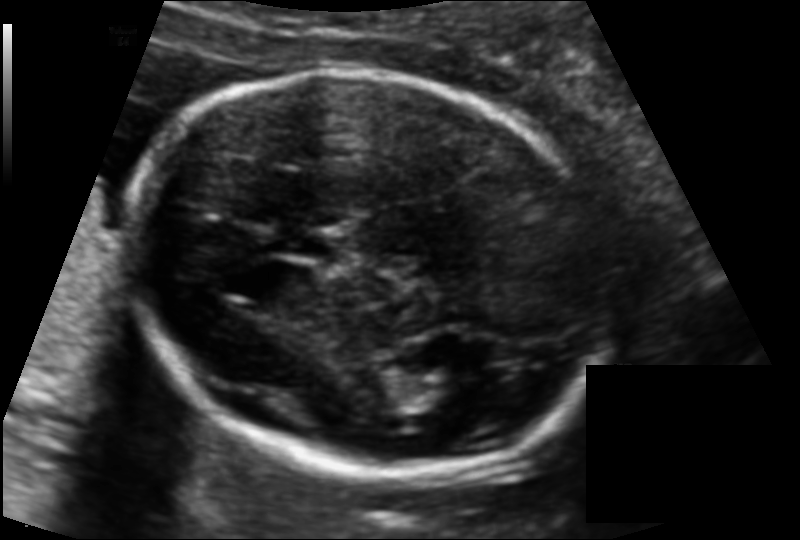
Fetal head ultrasound. Image width: 93.1 mm. Locate the fetal head.

Head: [132,73,606,477]